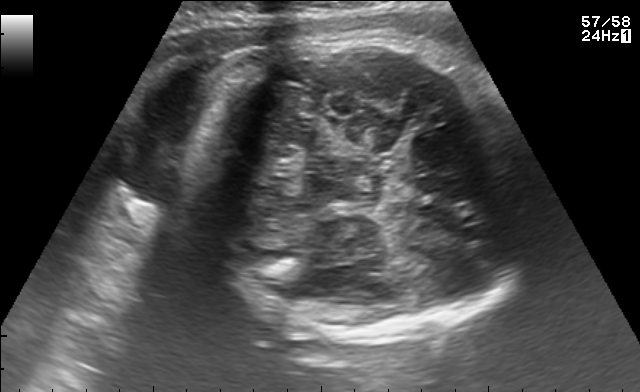
Fetal brain, trans-thalamic plane. Locate the fetal head.

Head: [186,36,531,334]